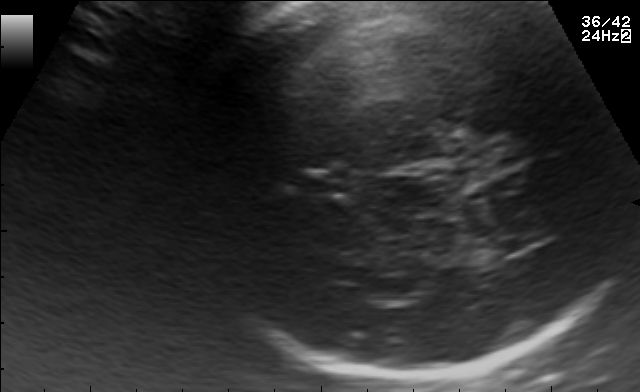
Fetal brain, trans-thalamic plane. Locate the fetal head.

Head: [182,2,627,378]